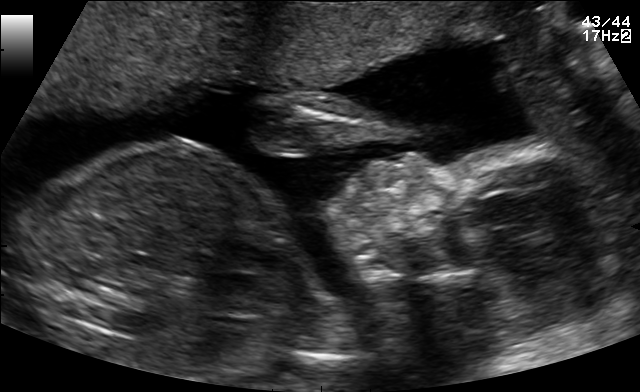
Which standard ultrasound plane is shown: fetal abdomen, fetal brain, fetal femur, fetal thorax, maternal cervix, or other? If it's fetal brain and one of the three standard brain planes (trans-thalamic, trans-cerebellum, trans-ventricular), name which.

Other